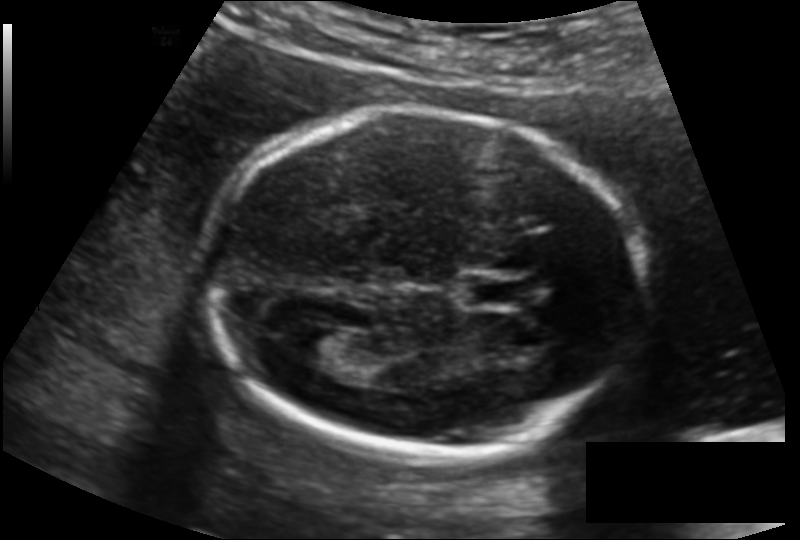
Fetal head ultrasound. Image width: 107.6 mm. Where is the fetal head?

Head bounding box: [198,112,639,454]